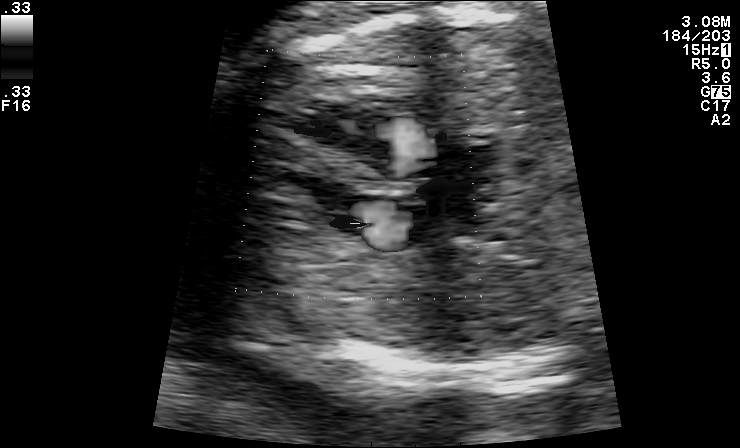
Identify the standard plane in this ultrasound image: fetal abdomen, fetal brain, fetal femur, fetal thorax, maternal cervix, or other. If it's fetal brain and one of the three standard brain planes (trans-thalamic, trans-cerebellum, trans-ventricular), name which.

Other